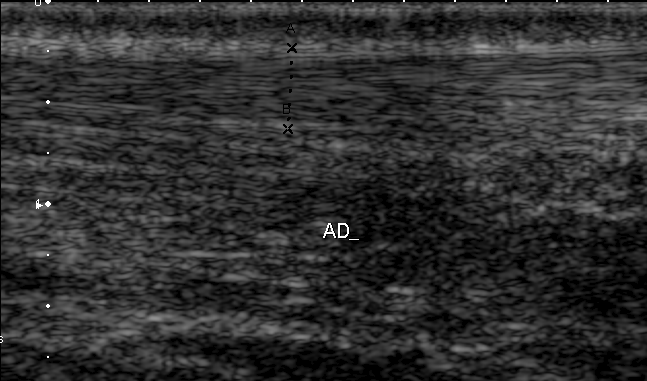
Classify this ultrasound image as one of these — fetal abdomen, fetal brain, fetal femur, fetal thorax, maternal cervix, or other. If it's fetal brain and one of the three standard brain planes (trans-thalamic, trans-cerebellum, trans-ventricular), name which.

Other